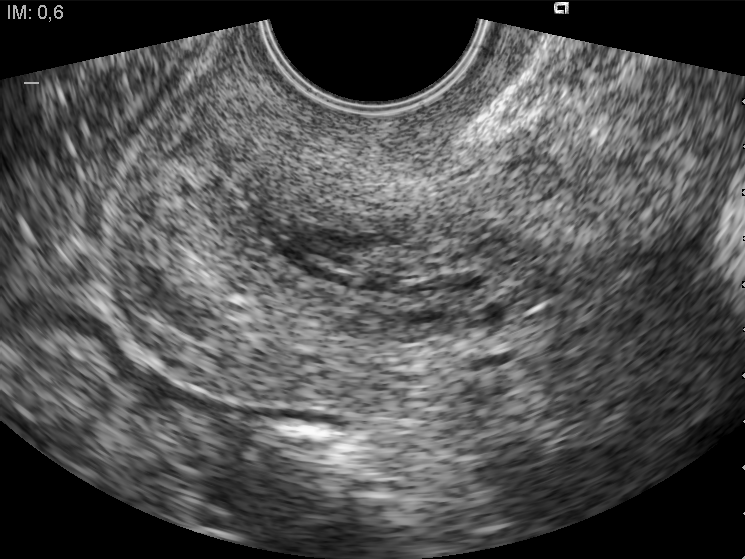
Classify this ultrasound image as one of these — fetal abdomen, fetal brain, fetal femur, fetal thorax, maternal cervix, or other. If it's fetal brain and one of the three standard brain planes (trans-thalamic, trans-cerebellum, trans-ventricular), name which.

Maternal cervix